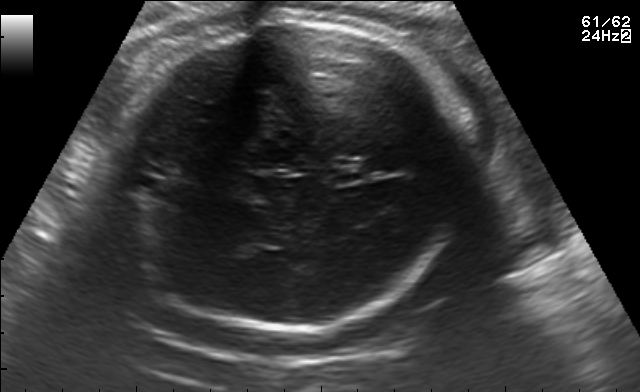
In this fetal brain, trans-thalamic plane, give bounding boxes for the head outline, cavum septum pellucidum (CSP), and lateral ventricle (LV), where visible.

Head: [101,21,468,330]